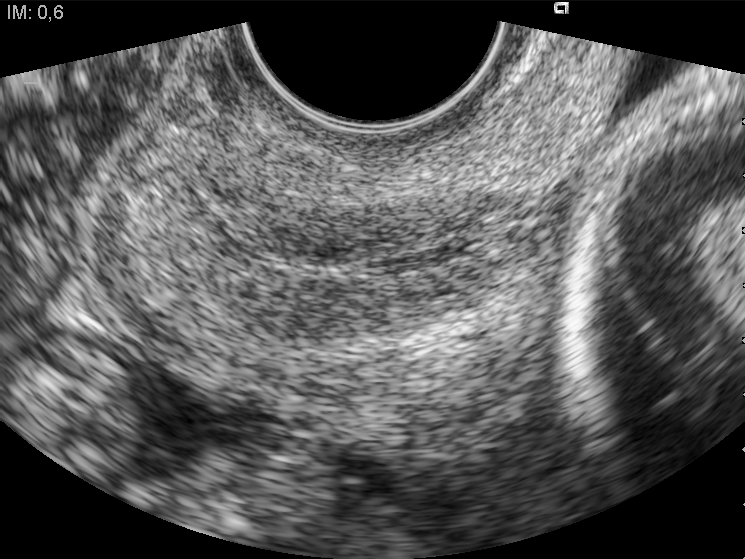
Identify the standard plane in this ultrasound image: fetal abdomen, fetal brain, fetal femur, fetal thorax, maternal cervix, or other. If it's fetal brain and one of the three standard brain planes (trans-thalamic, trans-cerebellum, trans-ventricular), name which.

Maternal cervix